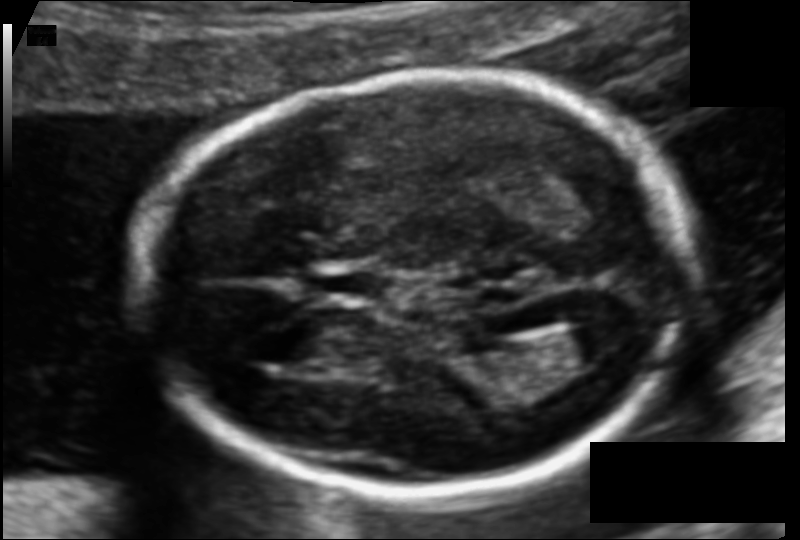
Measure the fetal head circumference shown in this ultrasound image. Image width: 83.7 mm.

Head circumference: 165.7 mm.